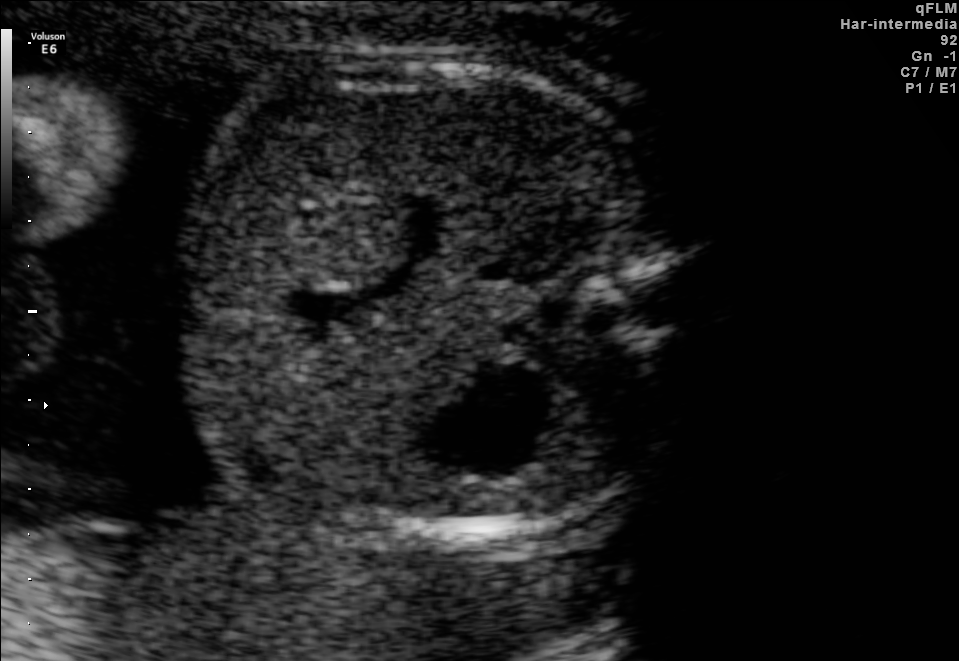
Which standard ultrasound plane is shown: fetal abdomen, fetal brain, fetal femur, fetal thorax, maternal cervix, or other? If it's fetal brain and one of the three standard brain planes (trans-thalamic, trans-cerebellum, trans-ventricular), name which.

Fetal abdomen